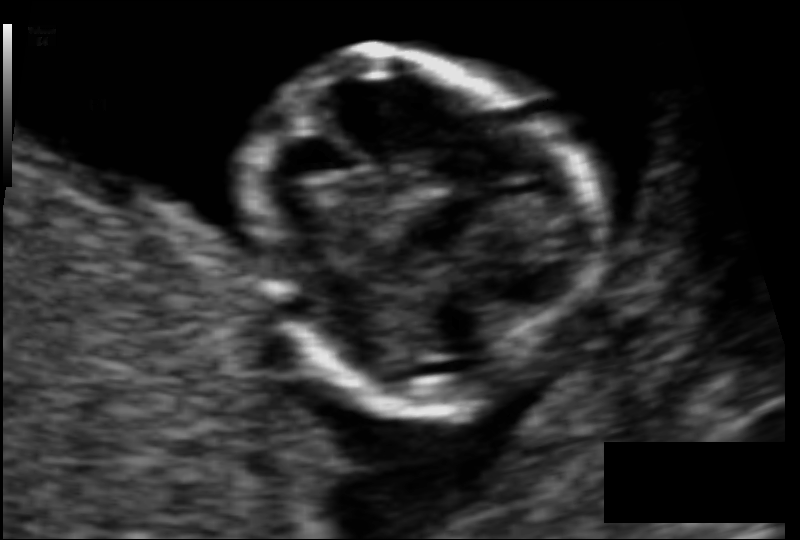
Fetal head ultrasound. Image width: 54.6 mm. Where is the fetal head?

Head bounding box: [239,59,582,398]